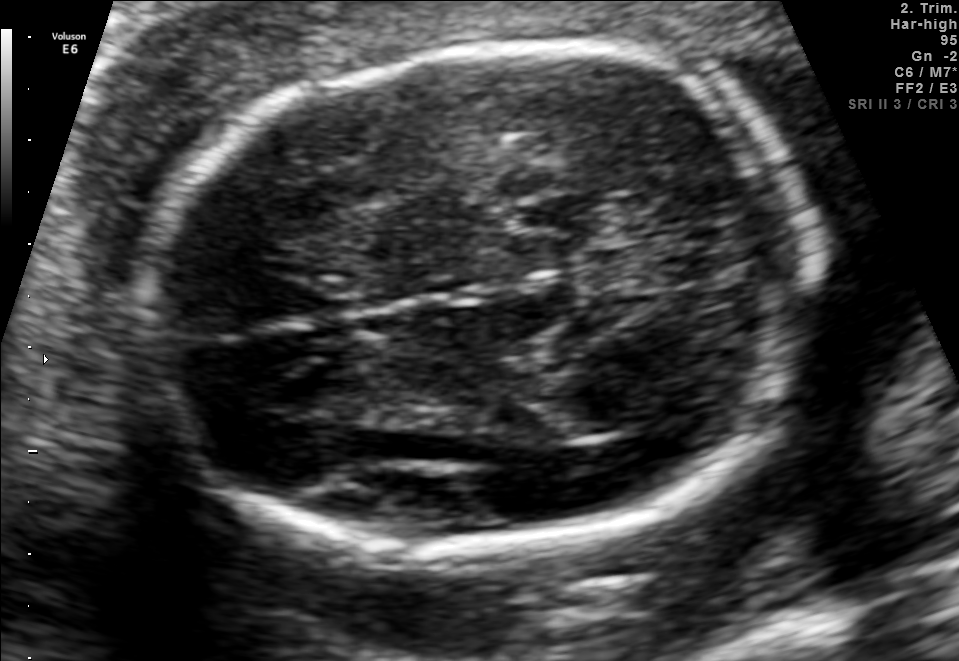
Fetal brain, trans-thalamic plane. Where is the fetal head?

Head bounding box: [134,47,813,548]